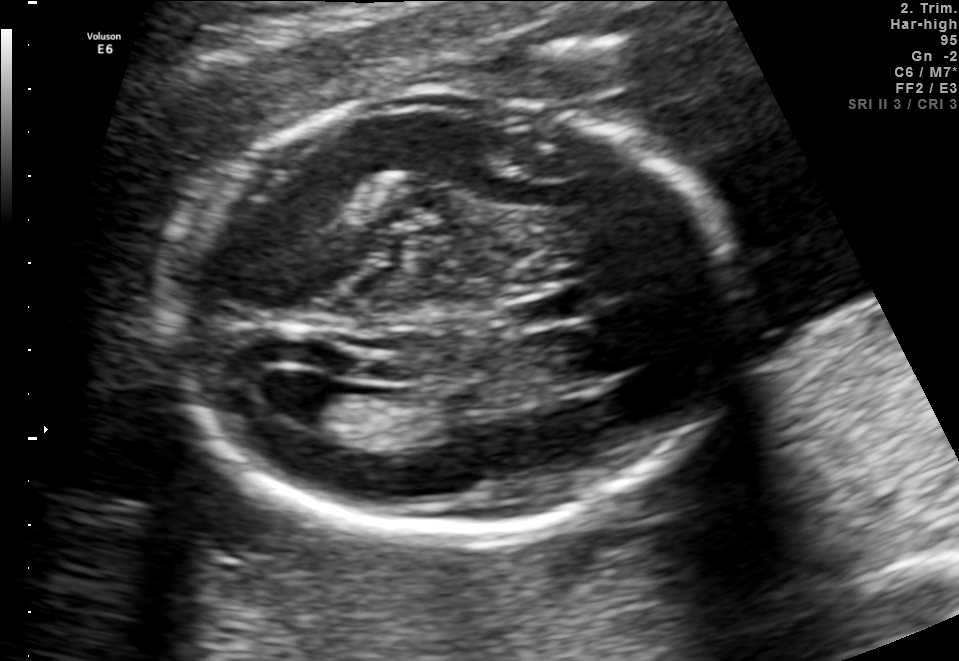
Fetal brain, trans-ventricular plane. Give [x1,y1,x2,y2] bounding boxes for each visible structure among: fetal head, CSP, LV.

Head: [156,85,757,546]
CSP: [500,283,603,340]
Lateral ventricle: [244,359,346,435]